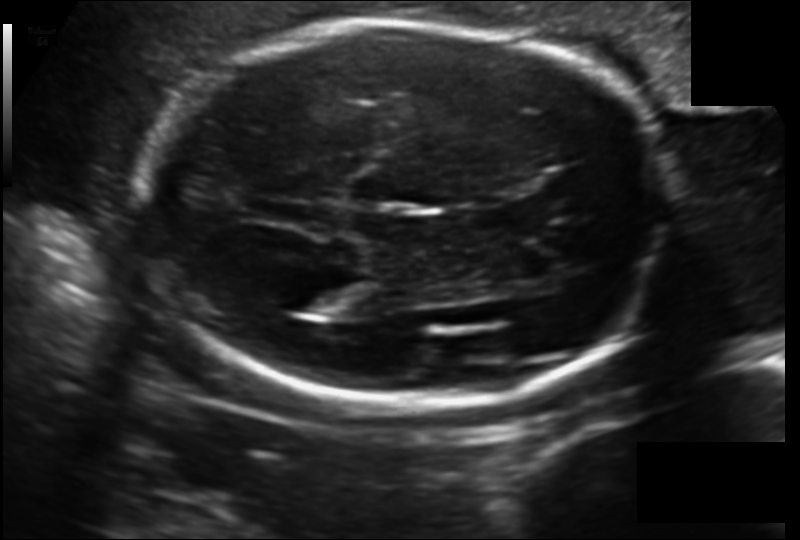
In this fetal head ultrasound, give the bounding box of the lateral ventricle. Image width: 121.4 mm.

[280,272,358,316]